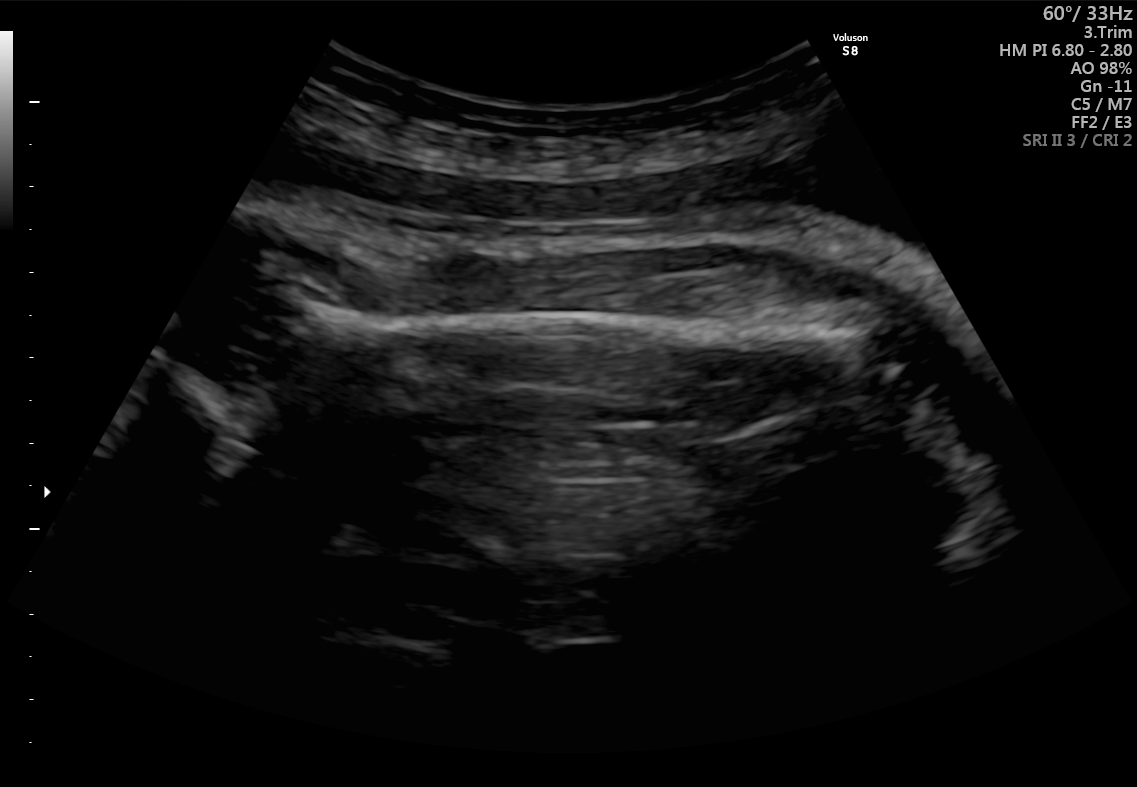
Identify the standard plane in this ultrasound image: fetal abdomen, fetal brain, fetal femur, fetal thorax, maternal cervix, or other. If it's fetal brain and one of the three standard brain planes (trans-thalamic, trans-cerebellum, trans-ventricular), name which.

Fetal femur